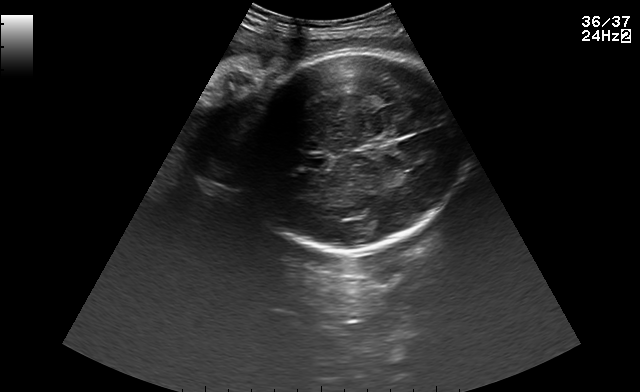
Fetal brain, trans-thalamic plane. Where is the fetal head?

Head bounding box: [244,52,462,255]